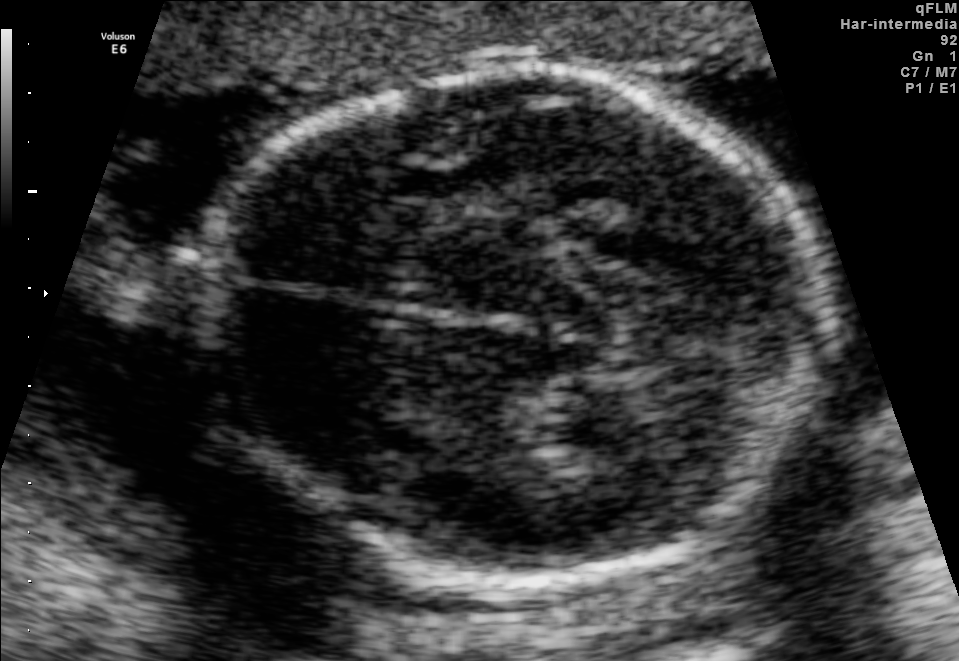
Fetal brain, trans-thalamic plane. Where is the fetal head?

Head bounding box: [209,70,834,583]